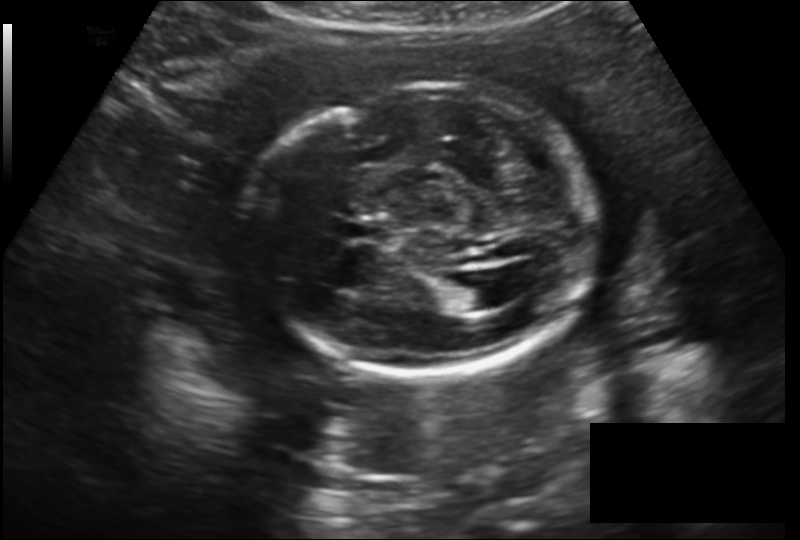
In this fetal head ultrasound, give the bounding box of the lateral ventricle. Image width: 145.7 mm.

[449,278,499,312]